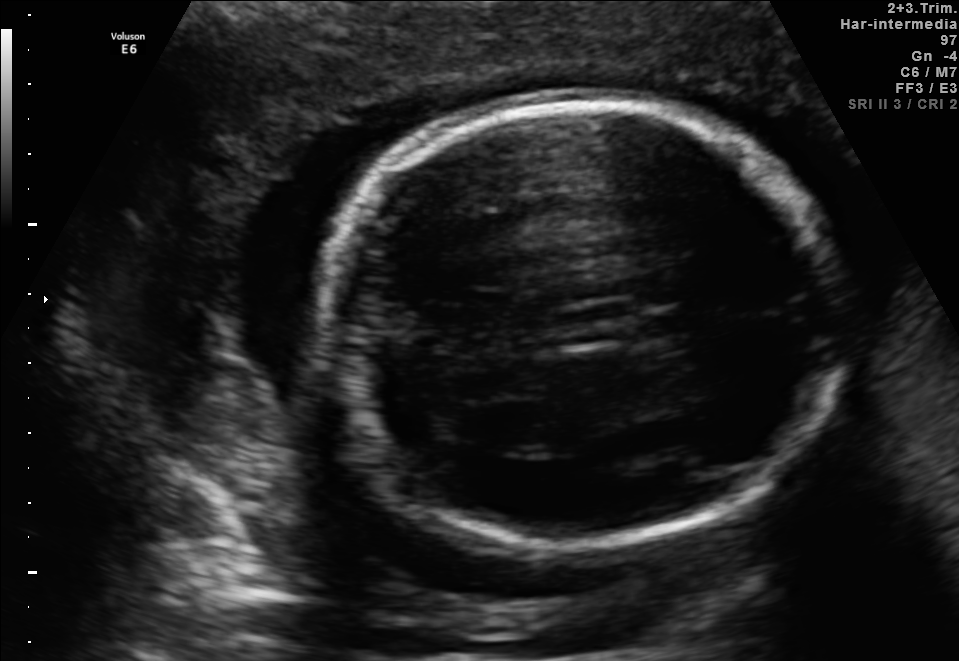
Fetal brain, trans-thalamic plane. Locate the fetal head.

Head: [319,94,840,545]